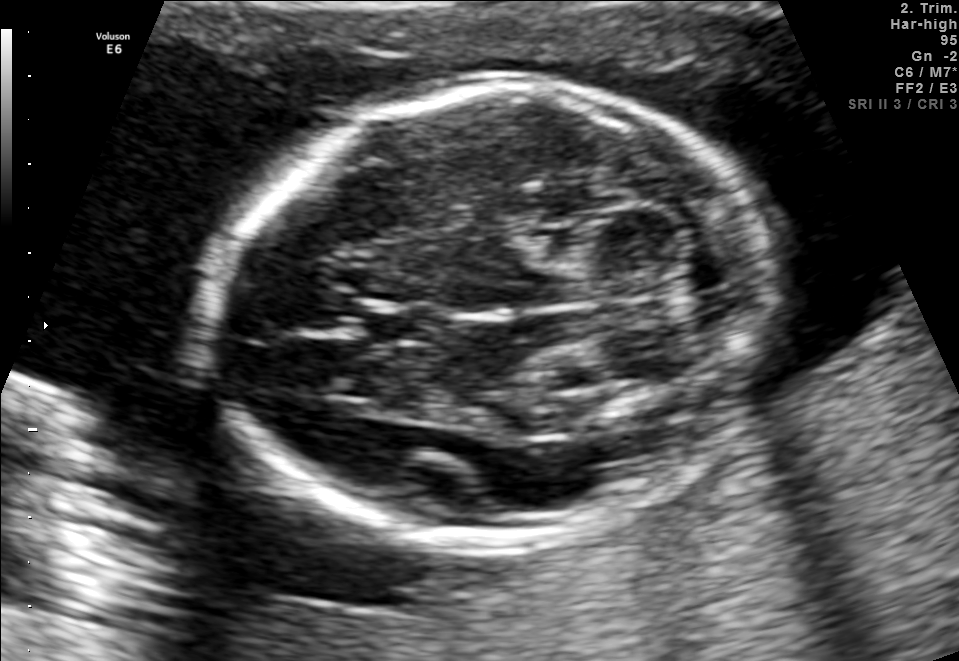
Fetal brain, trans-cerebellum plane. Locate the cavum septum pellucidum.

CSP: [356,303,437,345]